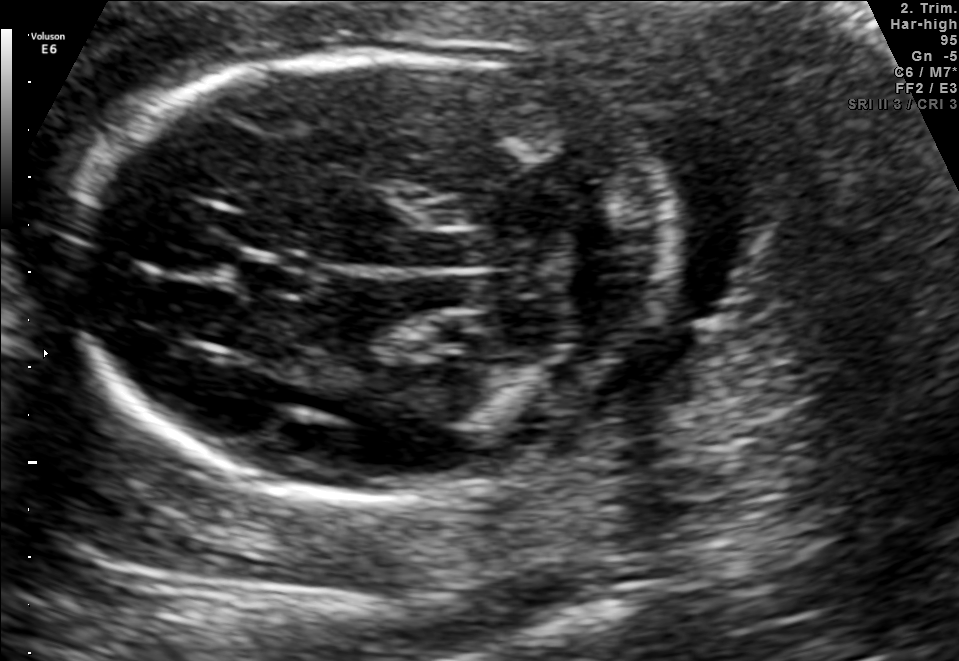
In this fetal brain, trans-cerebellum plane, give the bounding box of the cavum septum pellucidum.

[236,253,312,300]